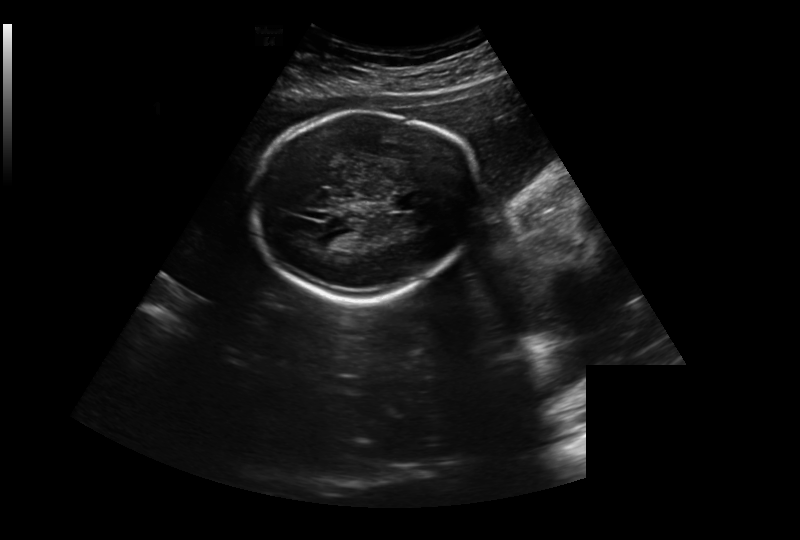
Measure the fetal head circumference shown in this ultrasound image. Image width: 260.8 mm.

Head circumference: 220.8 mm.